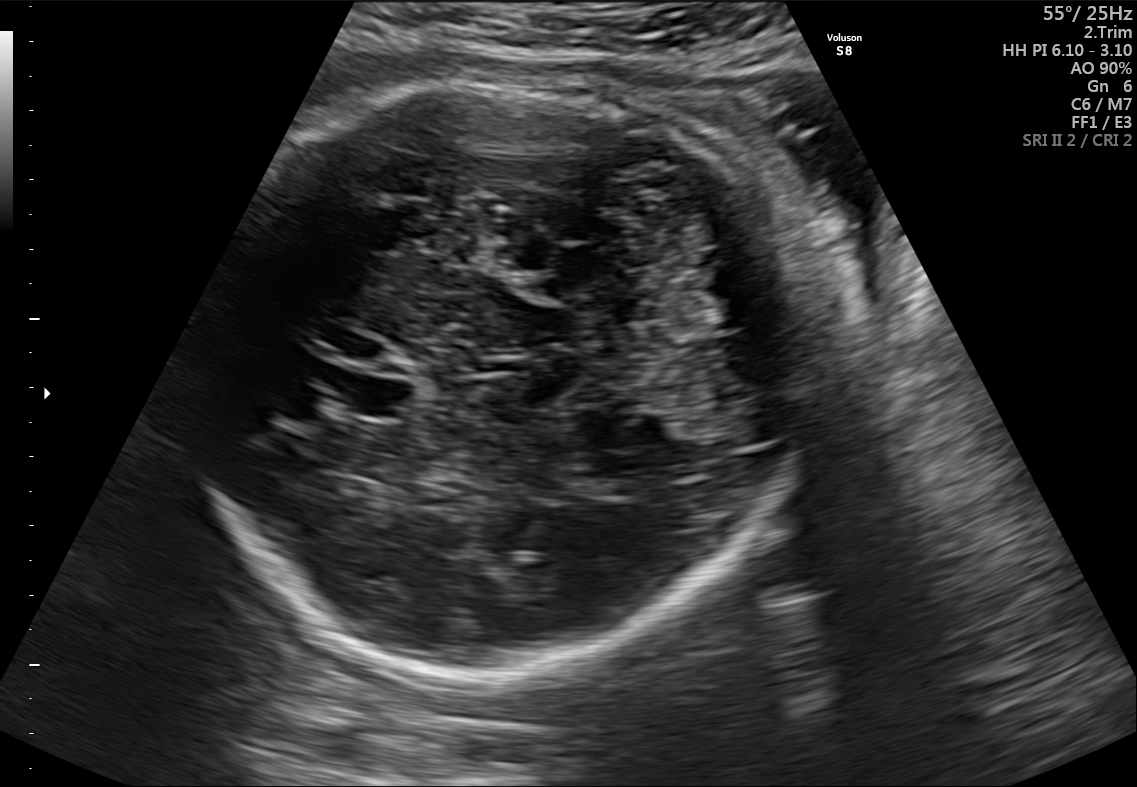
Fetal brain, trans-cerebellum plane. Give [x1,y1,x2,y2] bounding boxes for each visible structure among: fetal head, CSP, LV.

Head: [204,74,796,670]